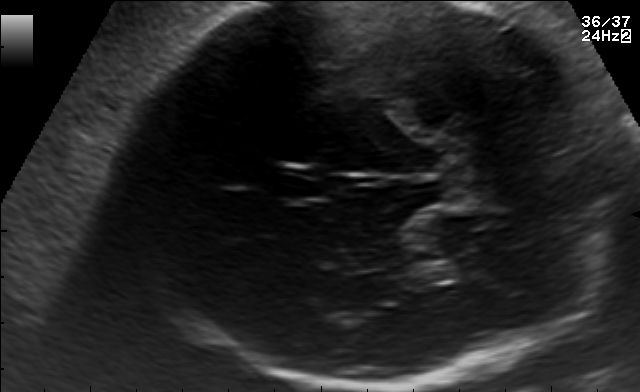
Fetal brain, trans-thalamic plane. Locate the cavum septum pellucidum.

CSP: [273,168,329,198]